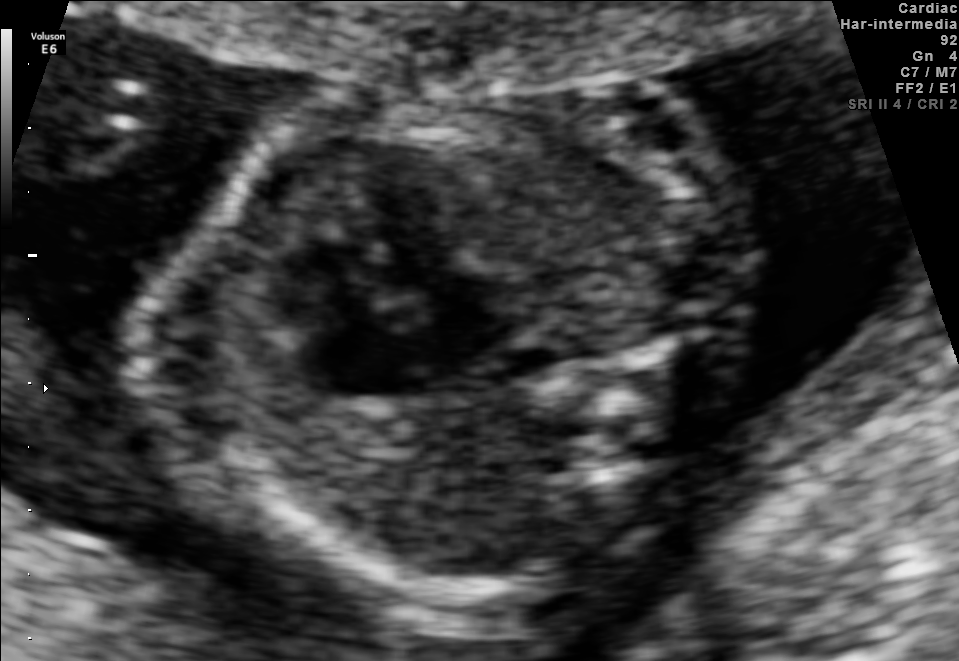
Which standard ultrasound plane is shown: fetal abdomen, fetal brain, fetal femur, fetal thorax, maternal cervix, or other? If it's fetal brain and one of the three standard brain planes (trans-thalamic, trans-cerebellum, trans-ventricular), name which.

Fetal thorax